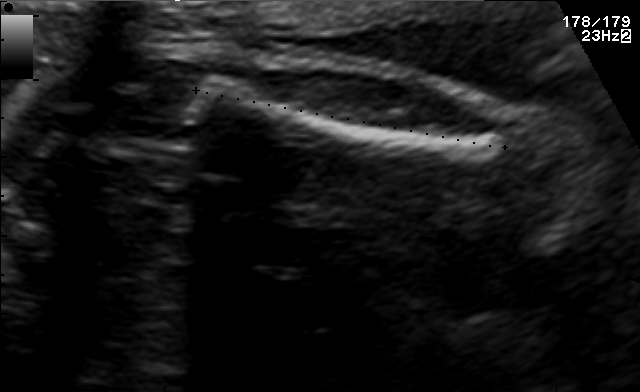
This is a 2D ultrasound frame. Does it show fetal abdomen, fetal brain, fetal femur, fetal thorax, maternal cervix, or other? If it's fetal brain and one of the three standard brain planes (trans-thalamic, trans-cerebellum, trans-ventricular), name which.

Other